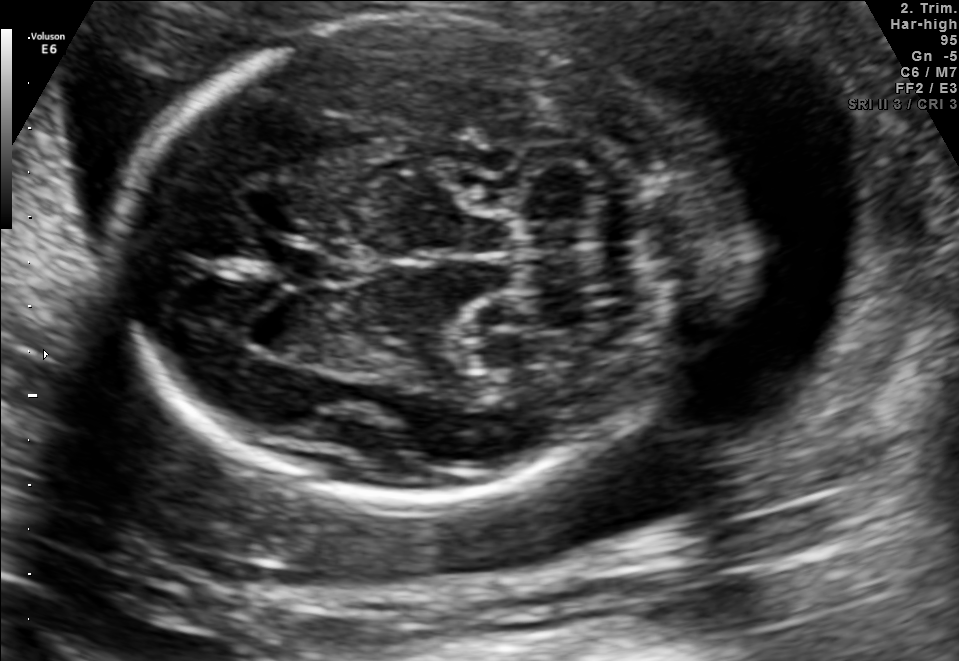
Fetal brain, trans-cerebellum plane. Where is the cavum septum pellucidum?

CSP bounding box: [271,243,340,290]